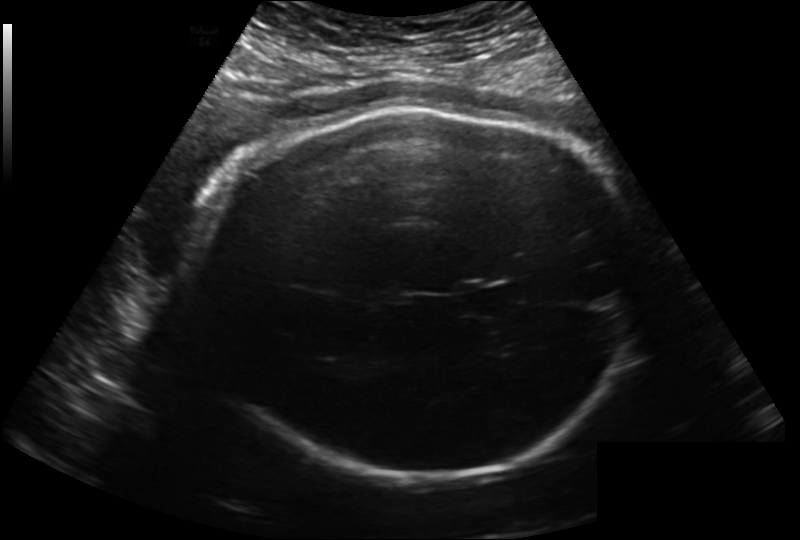
Fetal head ultrasound. Image width: 177.2 mm. Locate the fetal head.

Head: [196,106,639,480]